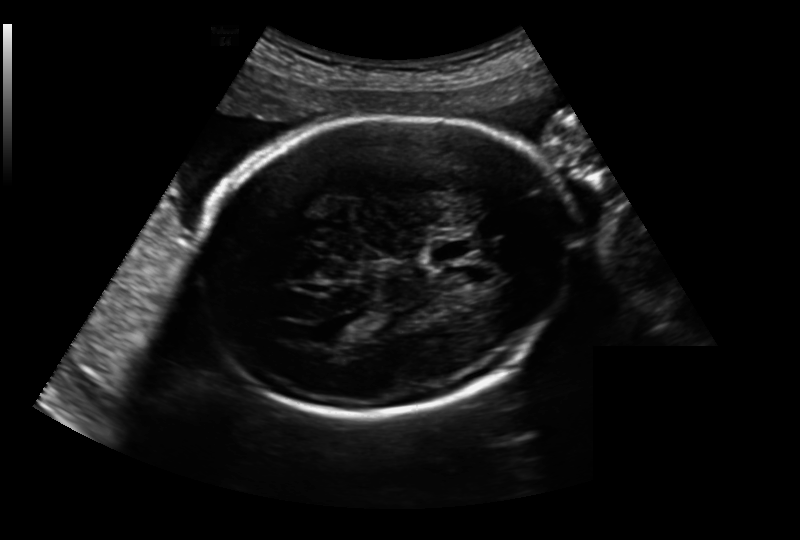
In this fetal head ultrasound, give the bounding box of the lateral ventricle. Image width: 170.6 mm.

[323,317,366,344]